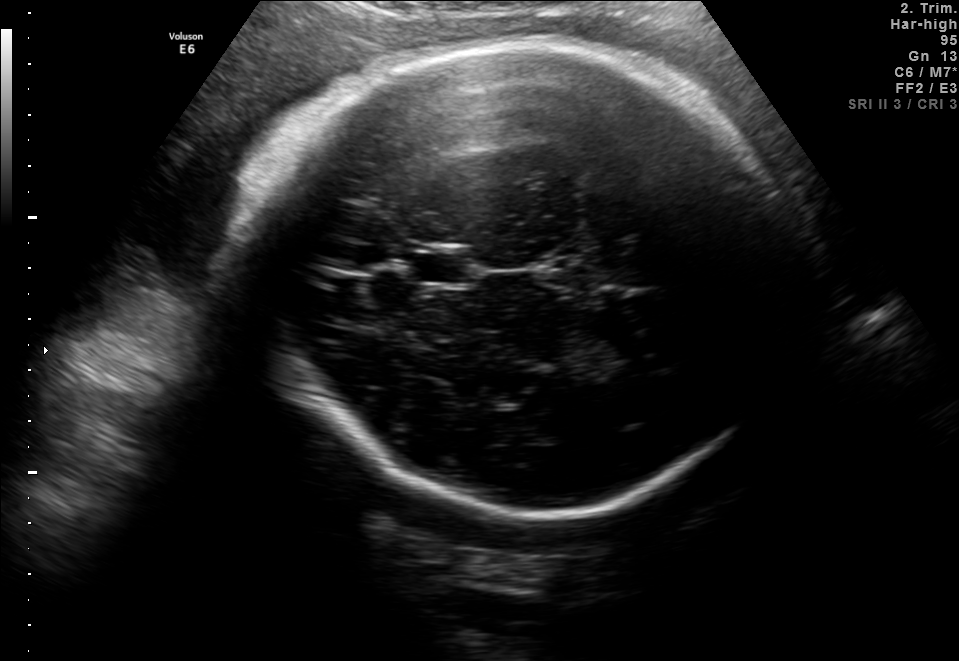
Fetal brain, trans-thalamic plane. Where is the fetal head?

Head bounding box: [229,48,800,509]